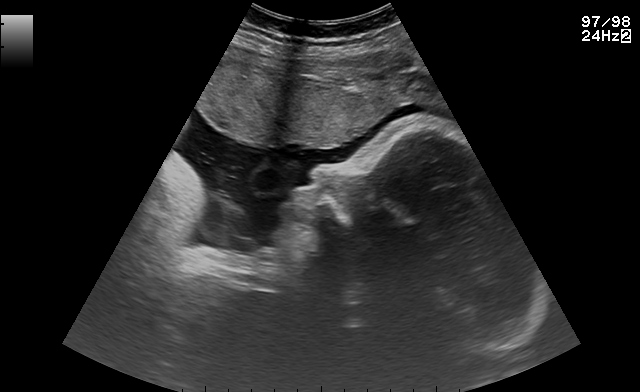
Classify this ultrasound image as one of these — fetal abdomen, fetal brain, fetal femur, fetal thorax, maternal cervix, or other. If it's fetal brain and one of the three standard brain planes (trans-thalamic, trans-cerebellum, trans-ventricular), name which.

Other